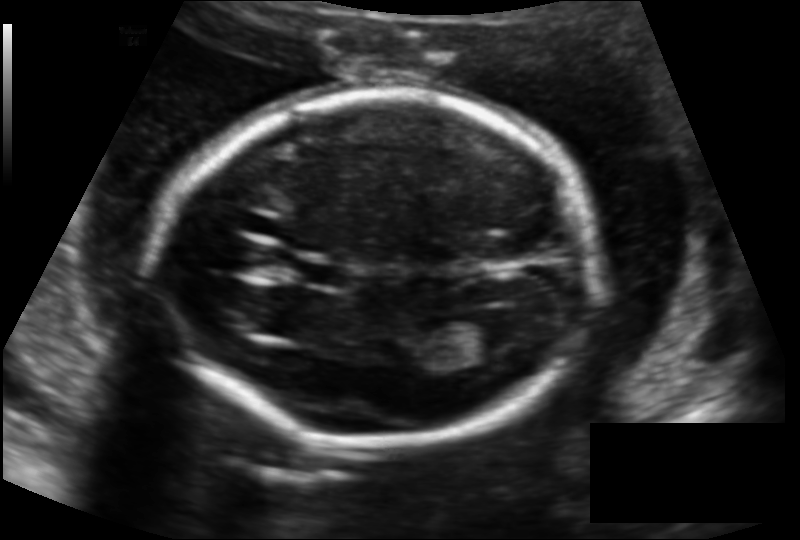
Estimate the fetal head circumference from this 2D ultrasound.

Head circumference: 172.4 mm (image width 108.6 mm).